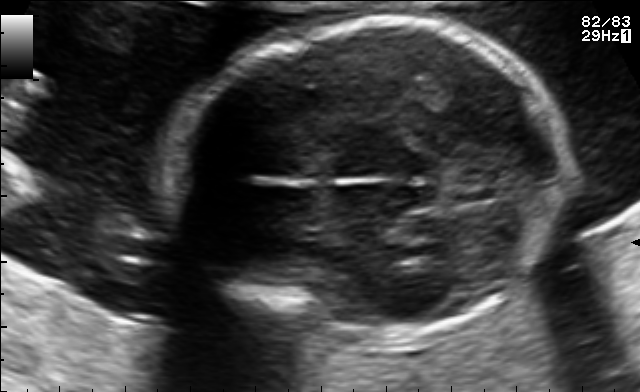
In this fetal brain, trans-thalamic plane, give the bounding box of the fetal head.

[174,20,567,346]